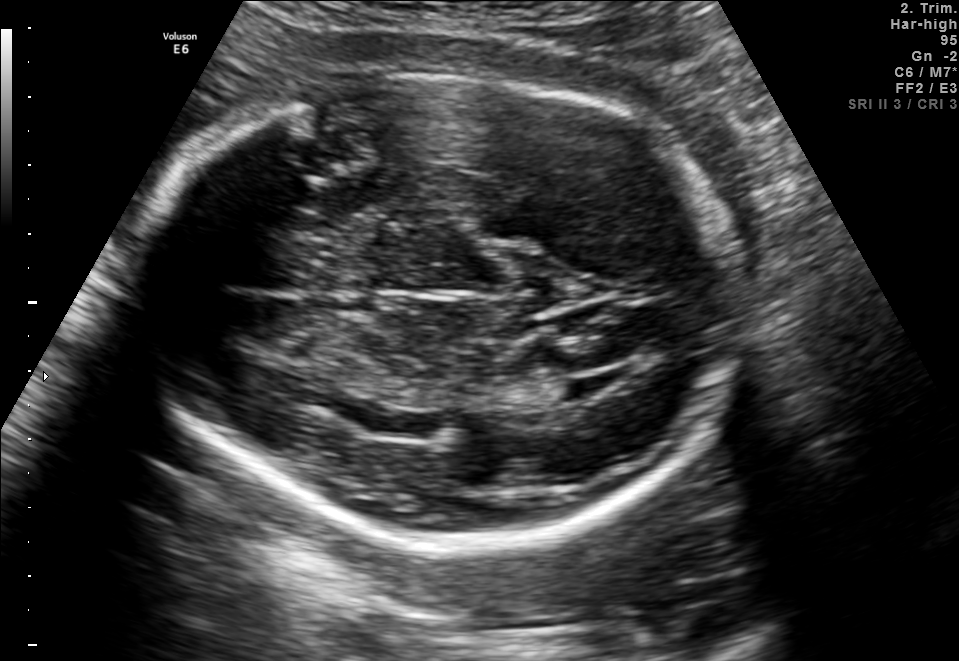
Fetal brain, trans-thalamic plane. Locate the fetal head and, if visible, the cavum septum pellucidum (CSP) and lateral ventricle (LV). Give bounding boxes as [x1,y1,x2,y2].

Head: [138,78,739,541]
Lateral ventricle: [533,375,592,407]